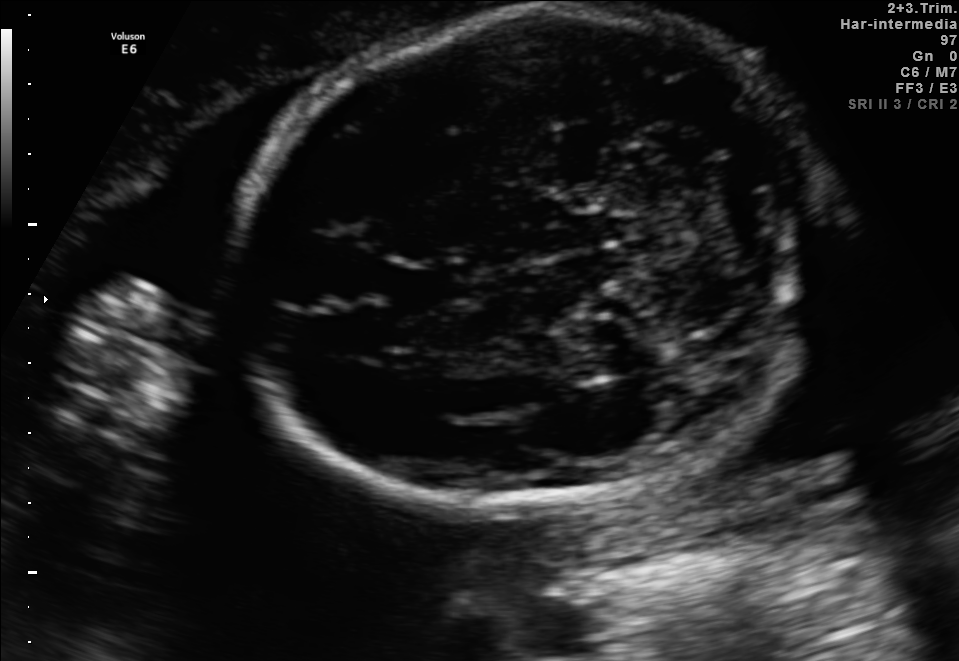
This is a 2D ultrasound frame. Does it show fetal abdomen, fetal brain, fetal femur, fetal thorax, maternal cervix, or other? If it's fetal brain and one of the three standard brain planes (trans-thalamic, trans-cerebellum, trans-ventricular), name which.

Fetal brain (trans-cerebellum plane)